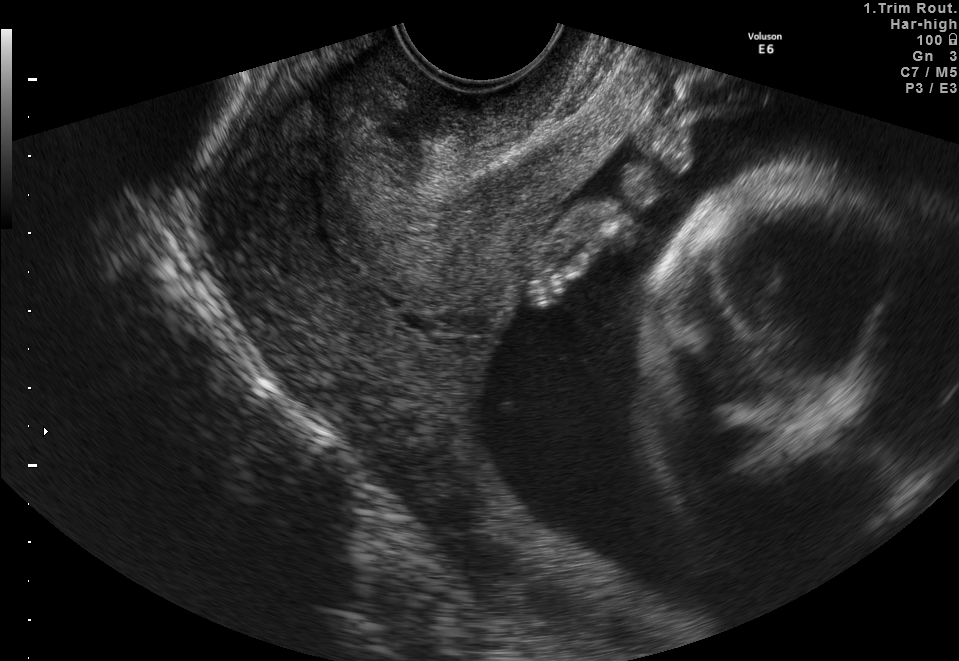
Identify the standard plane in this ultrasound image: fetal abdomen, fetal brain, fetal femur, fetal thorax, maternal cervix, or other. If it's fetal brain and one of the three standard brain planes (trans-thalamic, trans-cerebellum, trans-ventricular), name which.

Maternal cervix